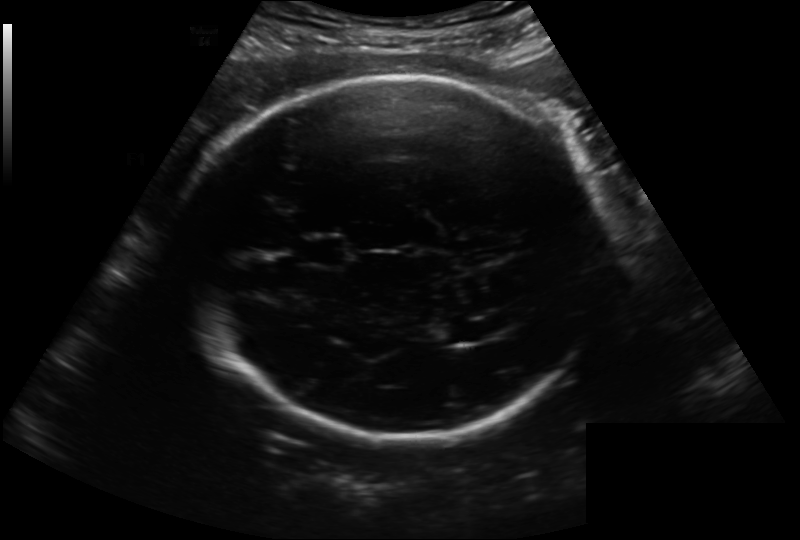
Fetal head ultrasound. Image width: 177.3 mm. Locate the lateral ventricle.

Lateral ventricle: [434,321,474,345]